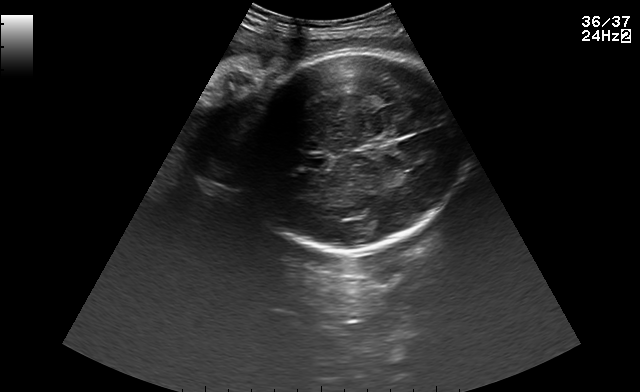
In this fetal brain, trans-thalamic plane, give the bounding box of the fetal head.

[244,52,462,255]